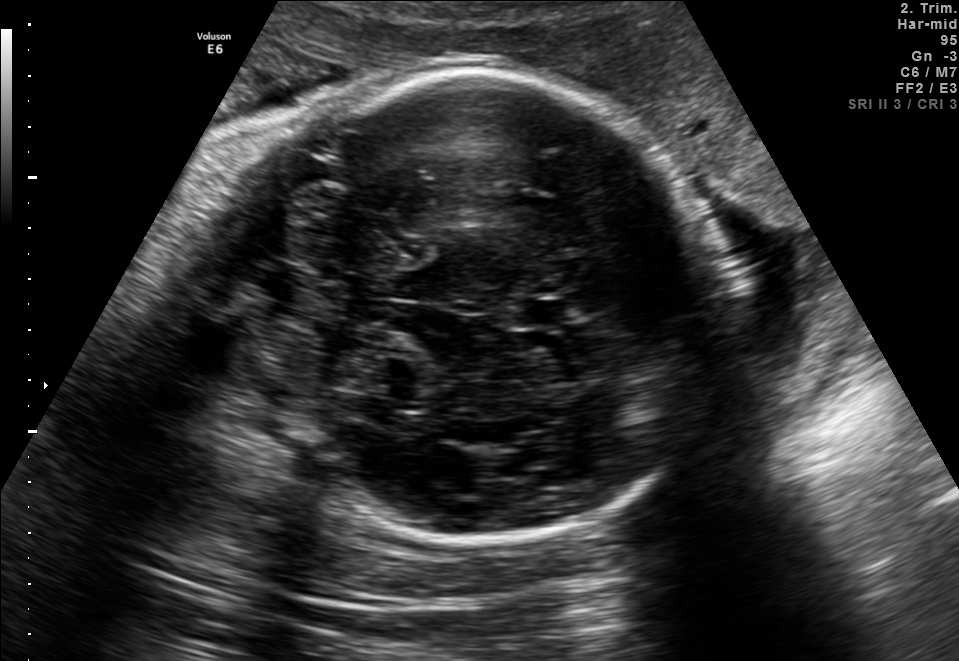
In this fetal brain, trans-cerebellum plane, give bounding boxes for the head outline, cavum septum pellucidum (CSP), and lateral ventricle (LV), where visible.

Head: [214,68,727,539]
CSP: [511,295,575,330]